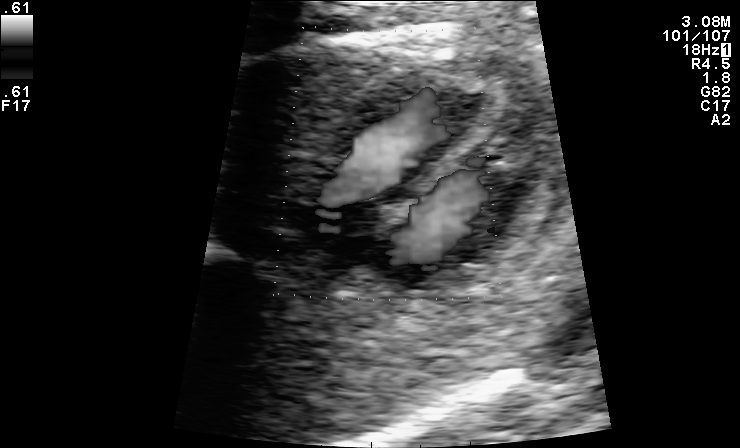
Which standard ultrasound plane is shown: fetal abdomen, fetal brain, fetal femur, fetal thorax, maternal cervix, or other? If it's fetal brain and one of the three standard brain planes (trans-thalamic, trans-cerebellum, trans-ventricular), name which.

Other